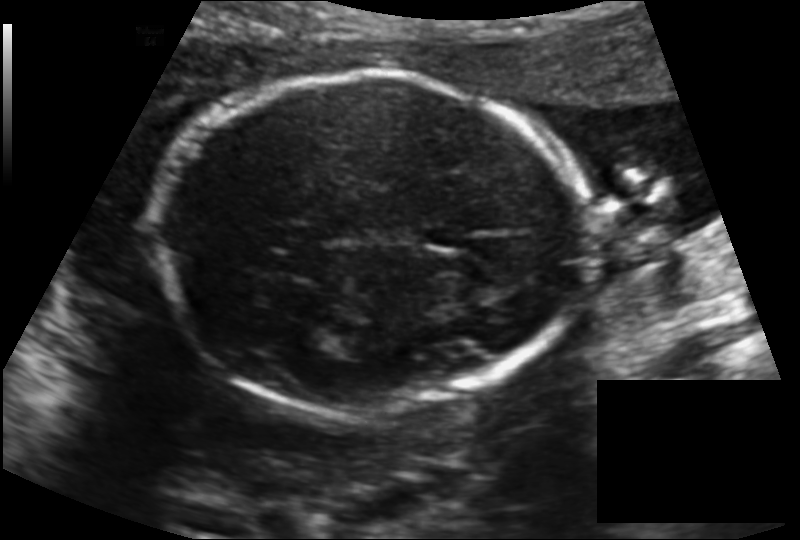
Fetal head ultrasound. Image width: 116.2 mm. Give [x1,y1,x2,y2] bounding boxes for each visible structure among: fetal head, CSP, LV.

Head: [156,72,592,416]
CSP: [422,222,469,251]